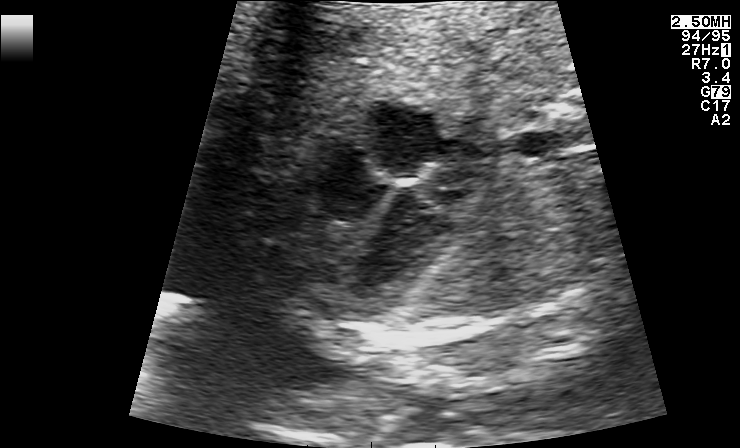
This is a 2D ultrasound frame. Does it show fetal abdomen, fetal brain, fetal femur, fetal thorax, maternal cervix, or other? If it's fetal brain and one of the three standard brain planes (trans-thalamic, trans-cerebellum, trans-ventricular), name which.

Fetal thorax